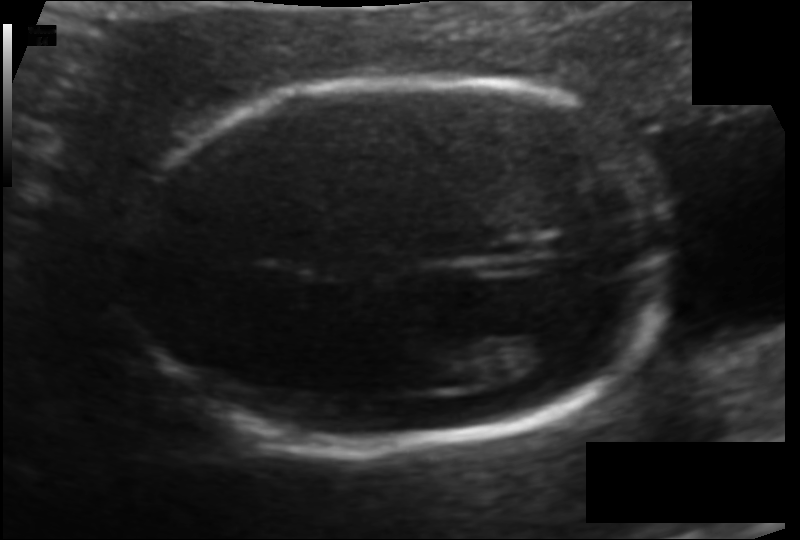
Fetal head ultrasound. Image width: 83.8 mm. Give [x1,y1,x2,y2] bounding boxes for each visible structure among: fetal head, CSP, LV.

Head: [126,73,677,446]